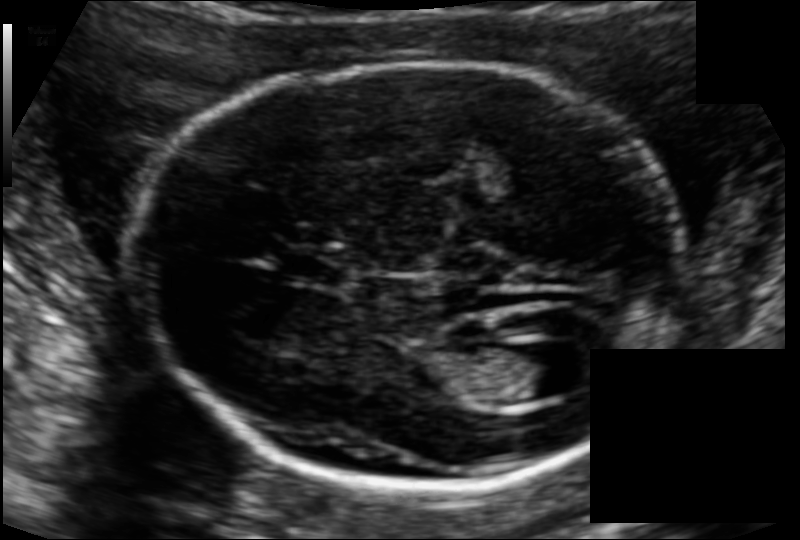
What is the fetal head circumference? Image width is 88.5 mm.

175.2 mm